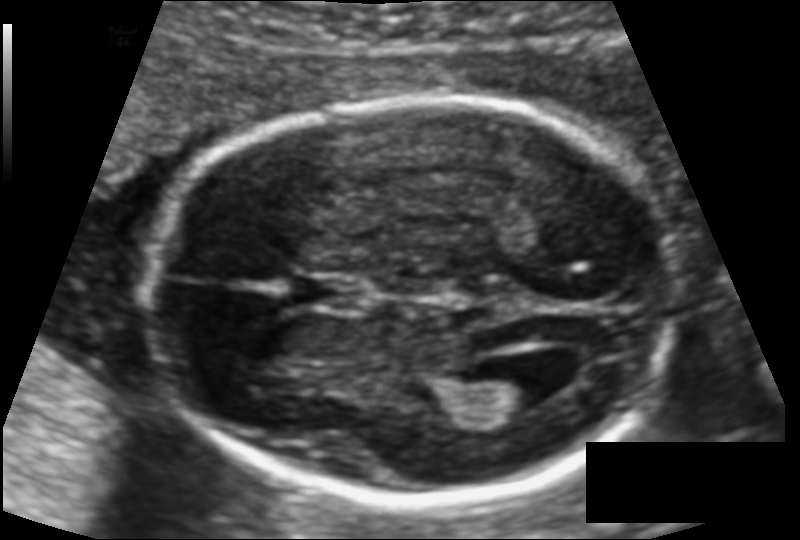
What is the fetal head circumference? Image width is 90.3 mm.

172.1 mm